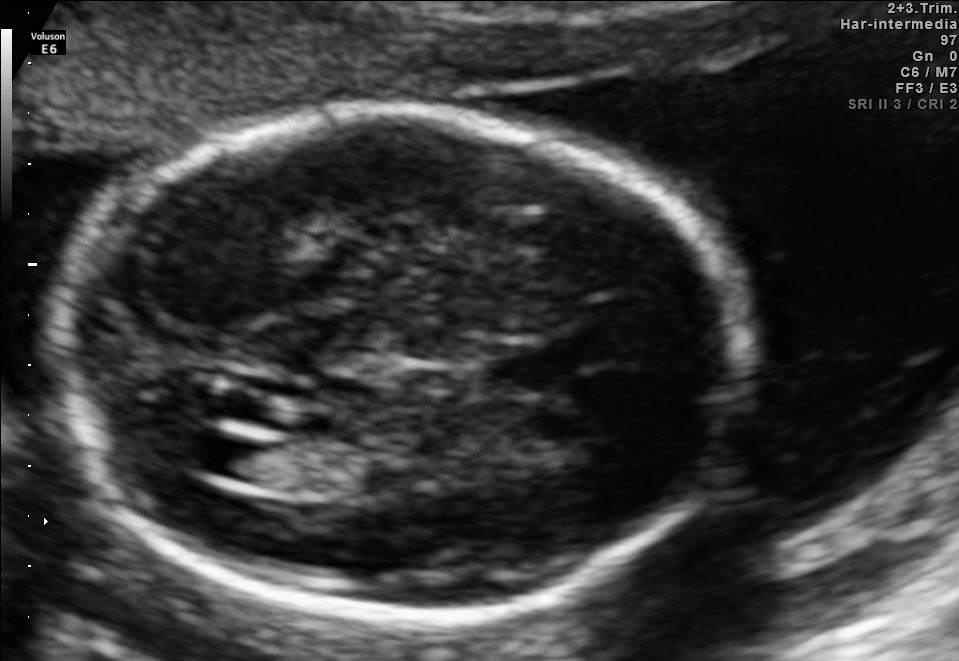
Fetal brain, trans-ventricular plane. Give [x1,y1,x2,y2] bounding boxes for each visible structure among: fetal head, CSP, LV.

Head: [44,101,771,632]
Lateral ventricle: [197,429,272,485]